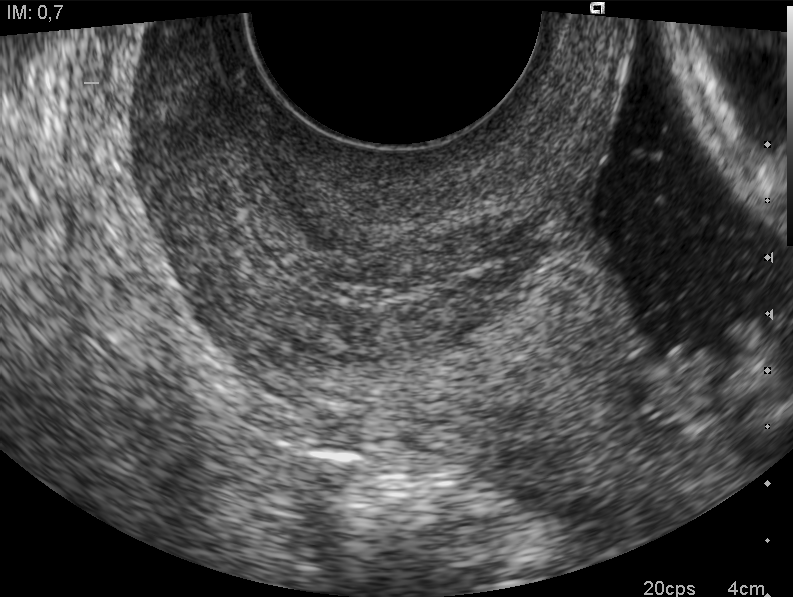
This is a 2D ultrasound frame. Does it show fetal abdomen, fetal brain, fetal femur, fetal thorax, maternal cervix, or other? If it's fetal brain and one of the three standard brain planes (trans-thalamic, trans-cerebellum, trans-ventricular), name which.

Maternal cervix